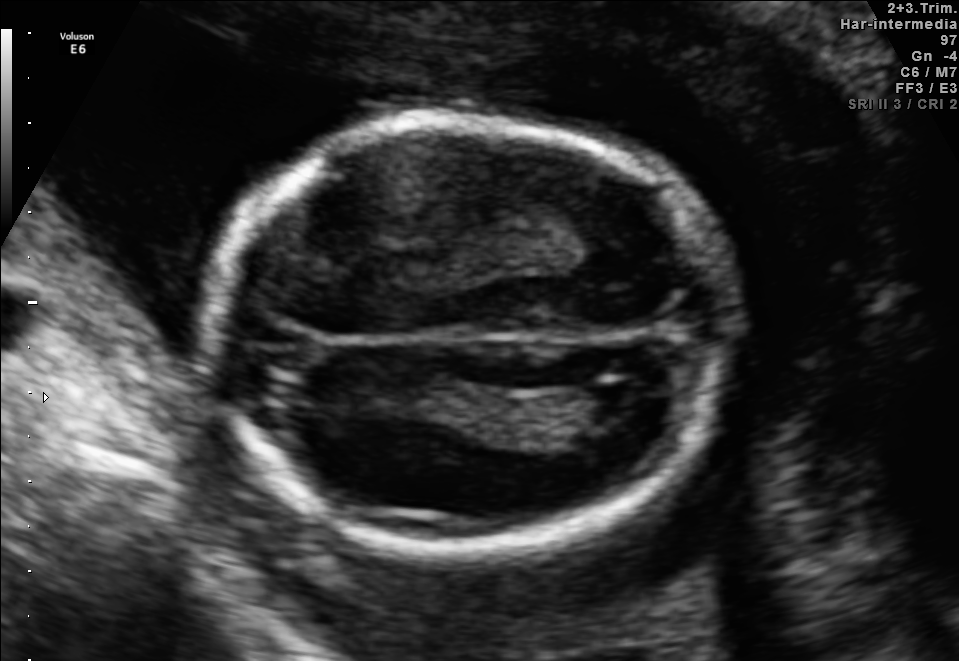
Fetal brain, trans-ventricular plane. Give [x1,y1,x2,y2] bounding boxes for each visible structure among: fetal head, CSP, LV.

Head: [191,108,748,559]
Lateral ventricle: [569,374,649,430]